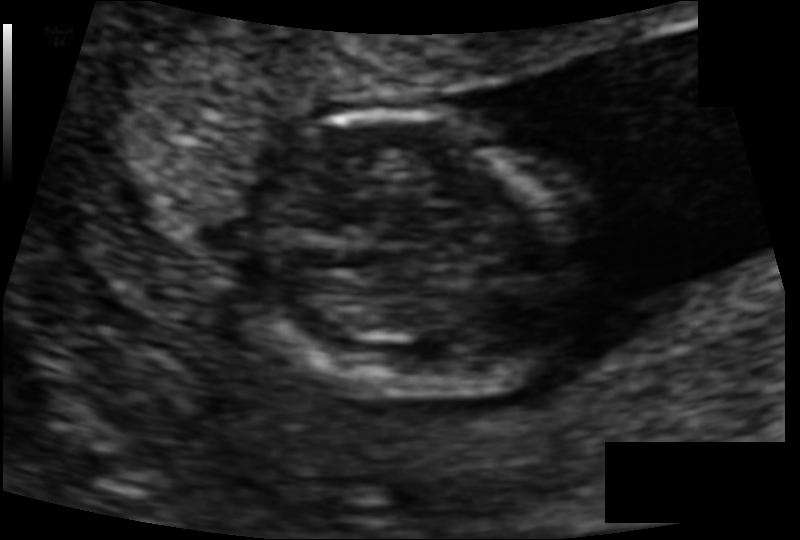
Estimate the fetal head circumference from this 2D ultrasound. Image width: 62.1 mm.

Head circumference: 76.2 mm.